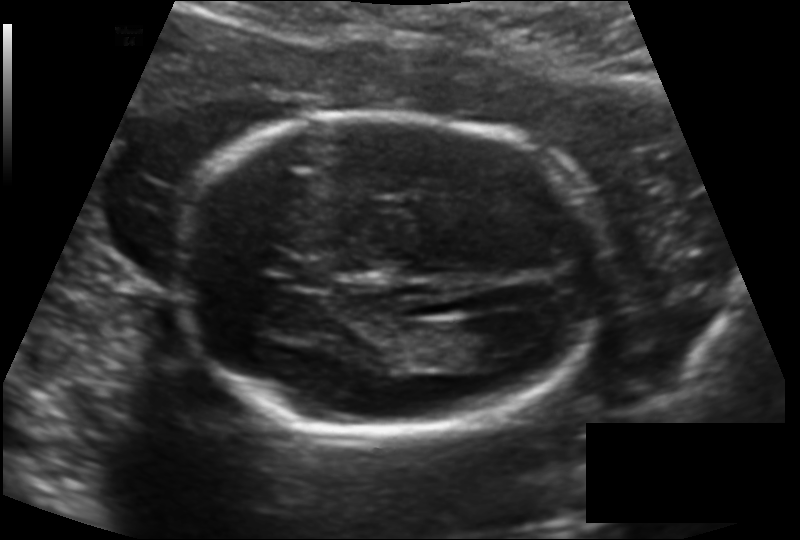
In this fetal head ultrasound, give the bounding box of the cavum septum pellucidum. Image width: 110.7 mm.

[289,261,330,288]